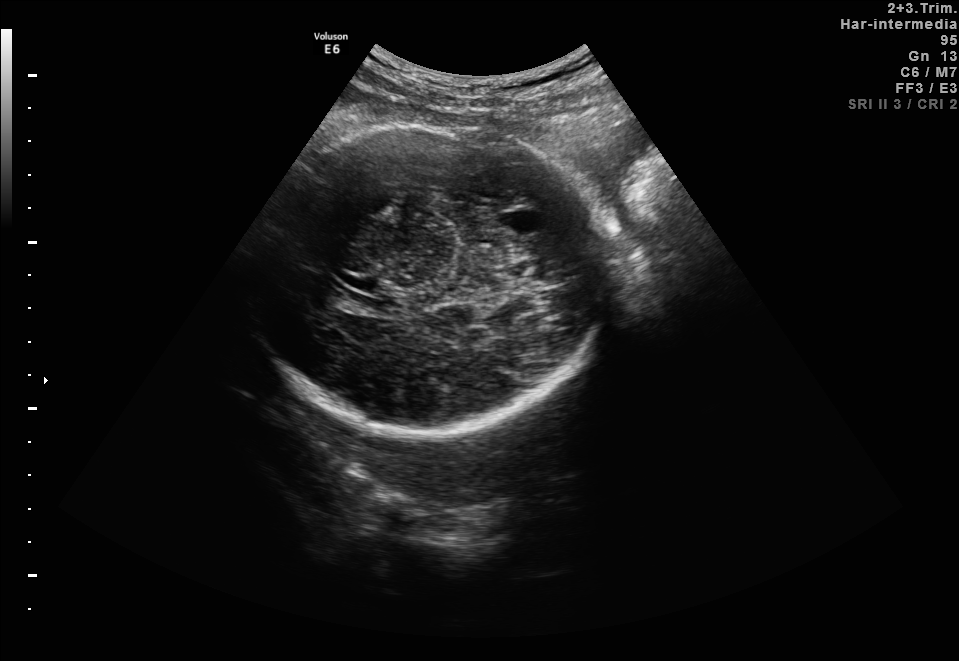
Fetal brain, trans-thalamic plane. Where is the fetal head?

Head bounding box: [246,125,603,436]